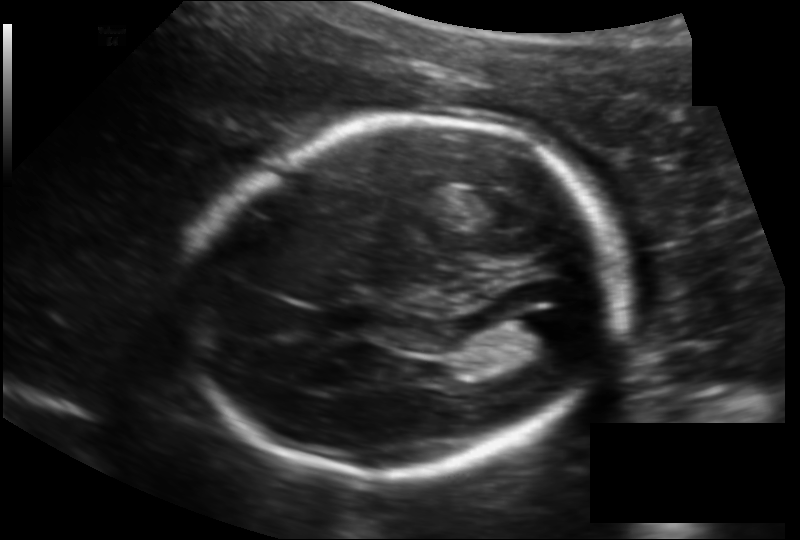
In this fetal head ultrasound, give bounding boxes for the head outline, cavum septum pellucidum (CSP), and lateral ventricle (LV), where visible. Image width: 115.9 mm.

Head: [190,118,618,476]
Lateral ventricle: [498,305,576,366]